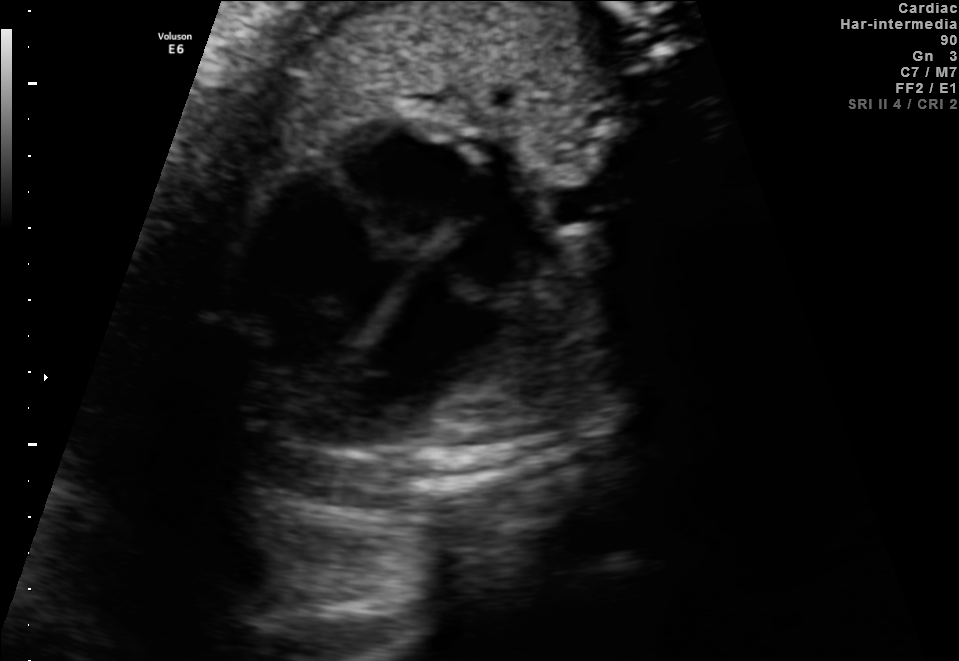
Classify this ultrasound image as one of these — fetal abdomen, fetal brain, fetal femur, fetal thorax, maternal cervix, or other. If it's fetal brain and one of the three standard brain planes (trans-thalamic, trans-cerebellum, trans-ventricular), name which.

Fetal thorax